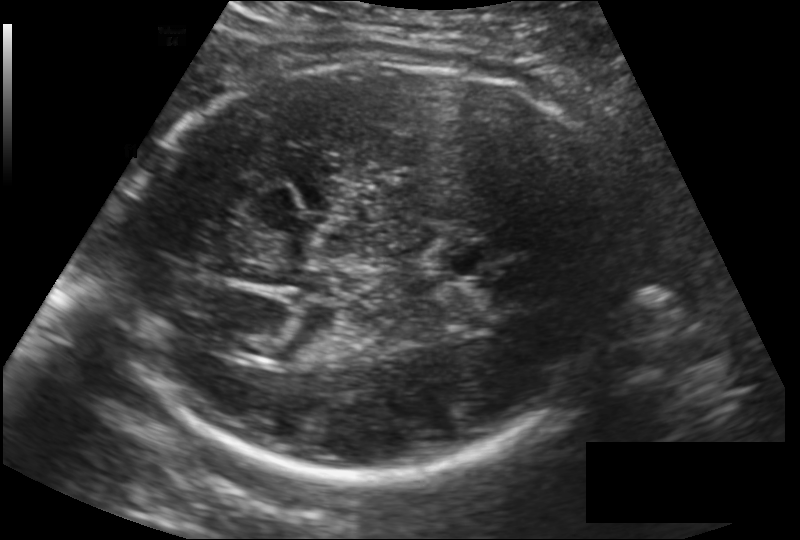
In this fetal head ultrasound, give the bounding box of the fetal head. Image width: 148.6 mm.

[113,64,634,473]